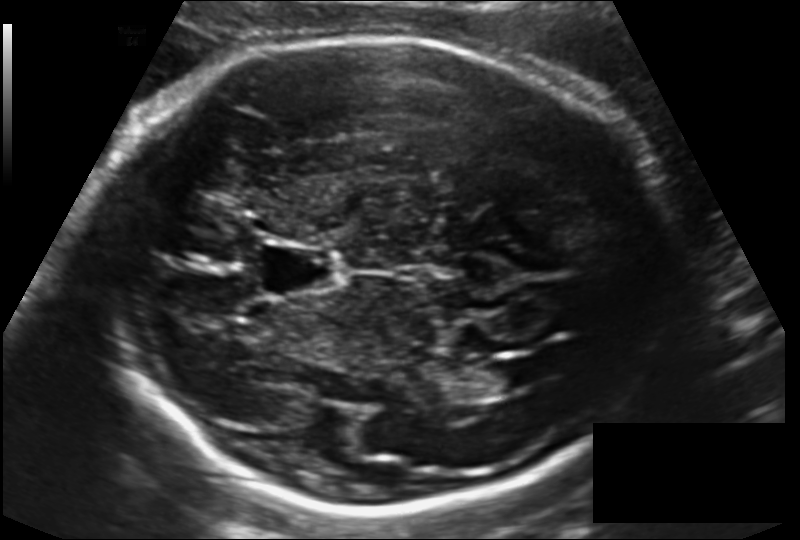
From this fetal ultrasound, estimate the head circumference (image width 123.9 mm).

Head circumference: 258.5 mm.